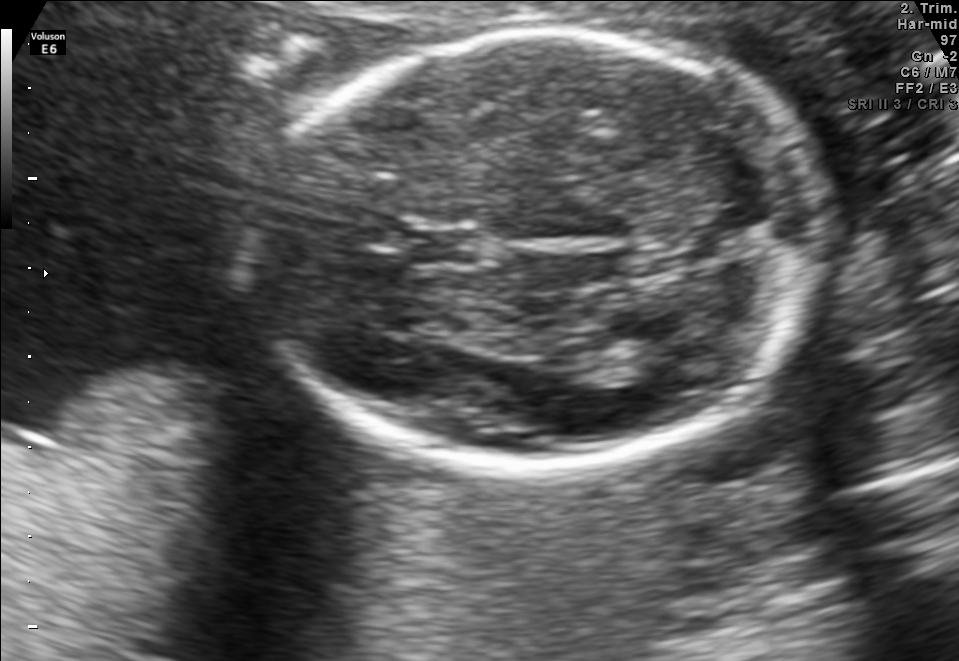
In this fetal brain, trans-thalamic plane, give the bounding box of the fetal head.

[257,34,820,463]